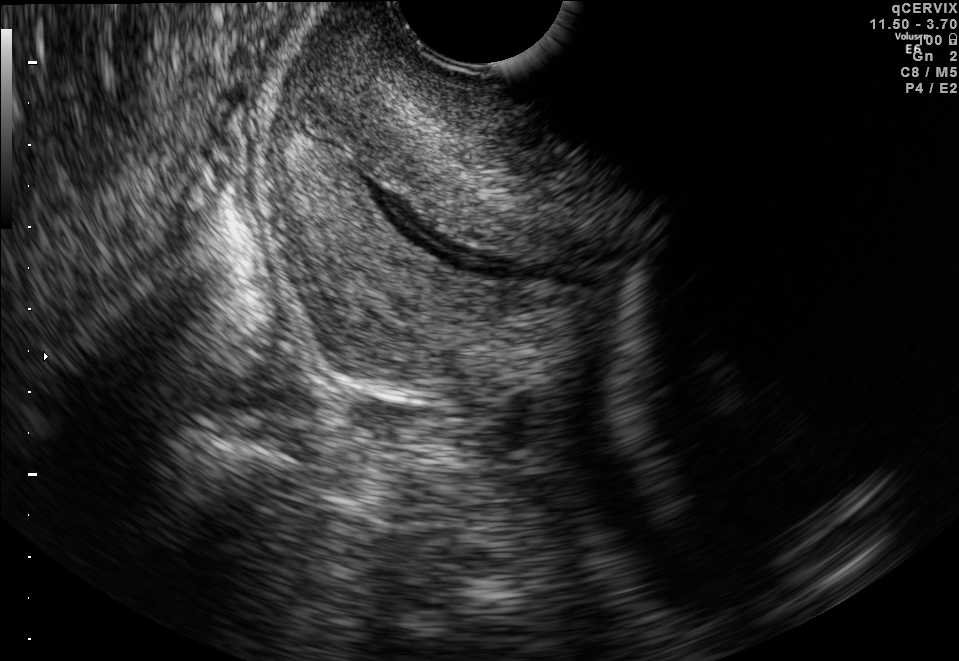
Classify this ultrasound image as one of these — fetal abdomen, fetal brain, fetal femur, fetal thorax, maternal cervix, or other. If it's fetal brain and one of the three standard brain planes (trans-thalamic, trans-cerebellum, trans-ventricular), name which.

Maternal cervix